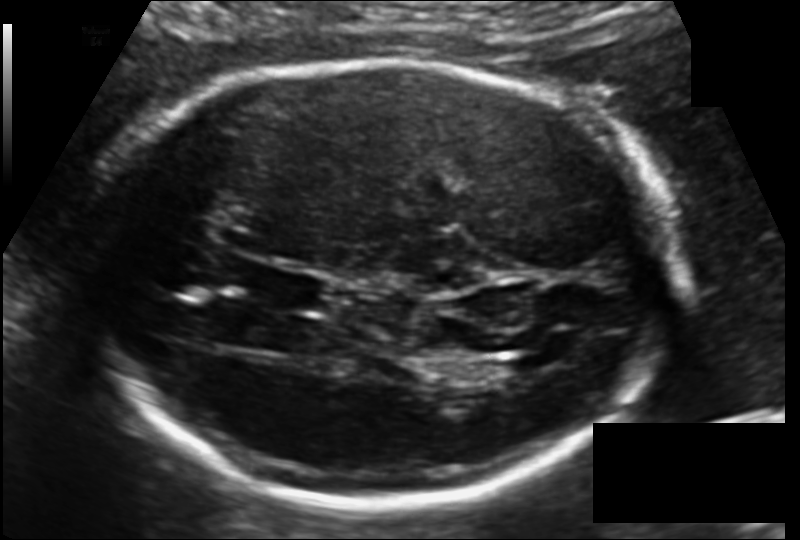
Fetal head ultrasound. Image width: 107.8 mm. Locate the fetal head and, if visible, the cavum septum pellucidum (CSP) and lateral ventricle (LV). Give bounding boxes as [x1,y1,x2,y2].

Head: [84,59,674,511]
CSP: [254,264,326,315]
Lateral ventricle: [499,348,555,380]